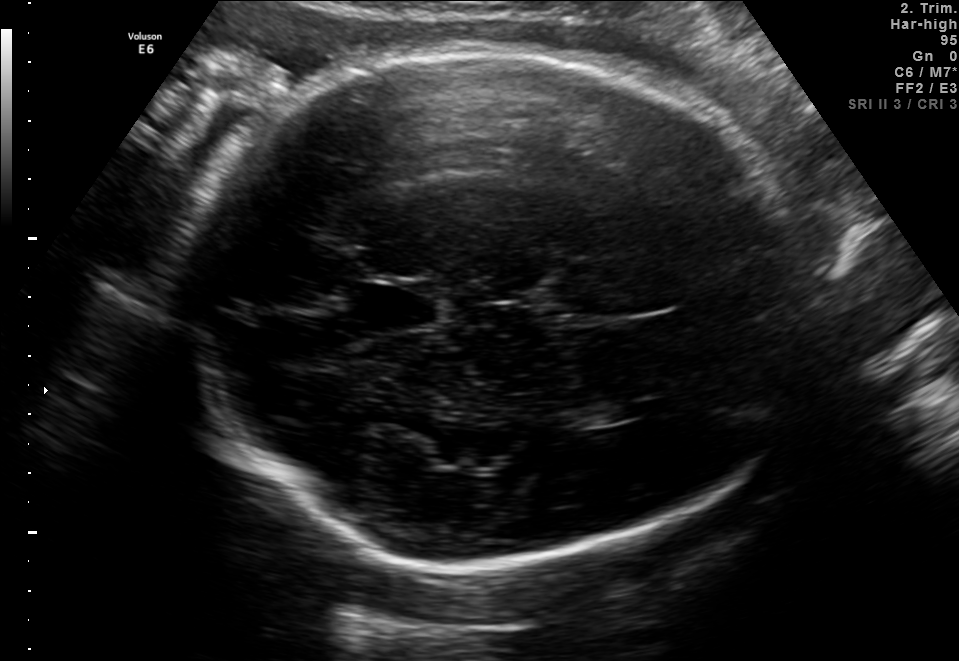
Fetal brain, trans-thalamic plane. Locate the cavum septum pellucidum.

CSP: [359,289,437,326]